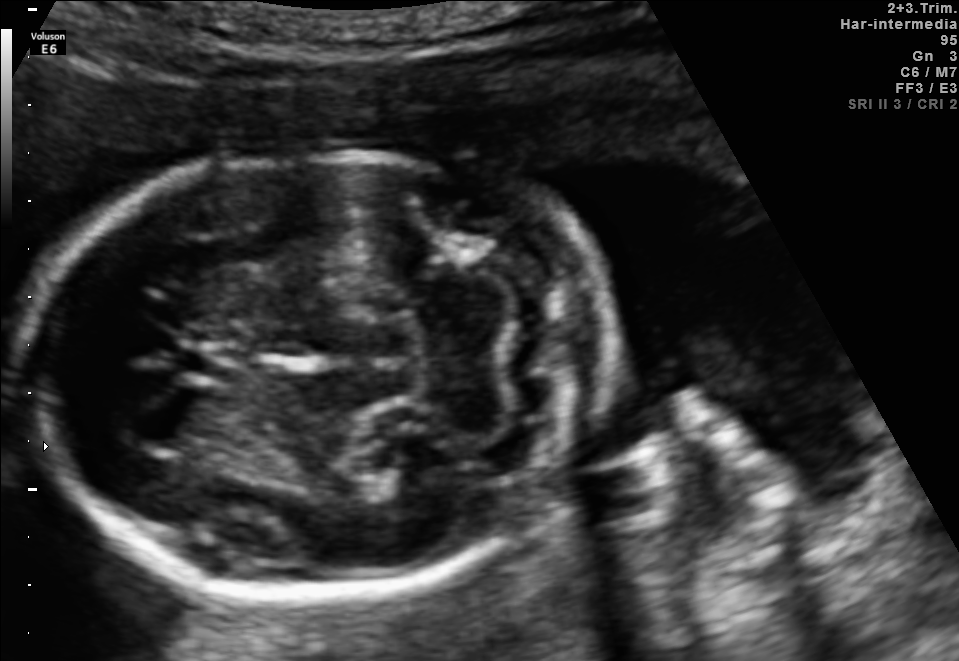
In this fetal brain, trans-cerebellum plane, give the bounding box of the fetal head.

[22,153,613,594]